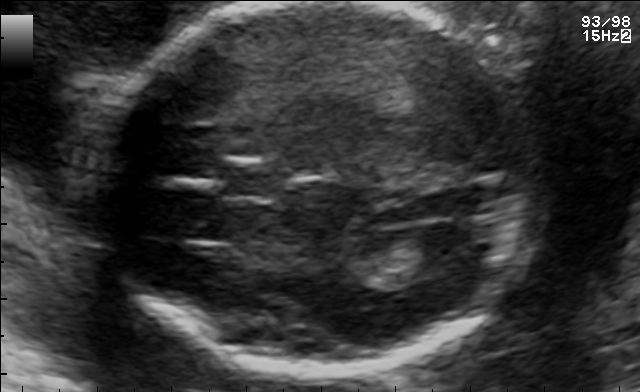
Fetal brain, trans-ventricular plane. Locate the fetal head and, if visible, the cavum septum pellucidum (CSP) and lateral ventricle (LV). Give bounding boxes as [x1,y1,x2,y2].

Head: [78,2,555,379]